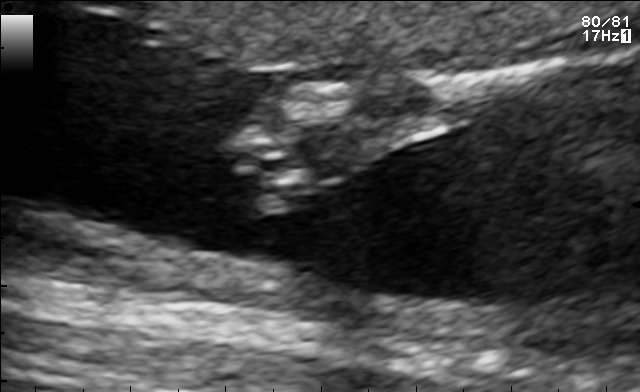
Identify the standard plane in this ultrasound image: fetal abdomen, fetal brain, fetal femur, fetal thorax, maternal cervix, or other. If it's fetal brain and one of the three standard brain planes (trans-thalamic, trans-cerebellum, trans-ventricular), name which.

Other